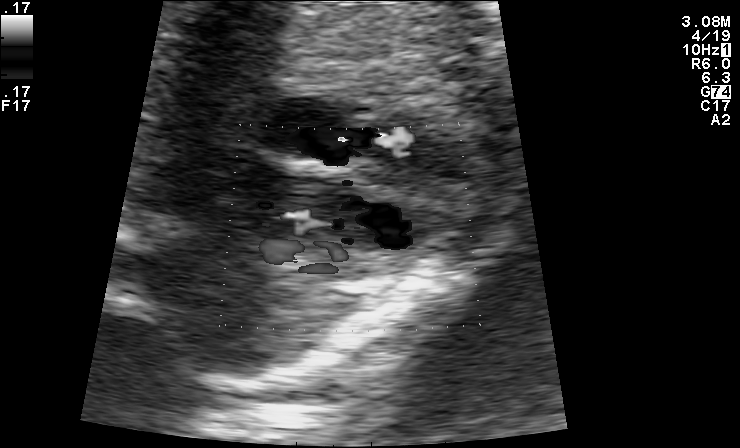
Classify this ultrasound image as one of these — fetal abdomen, fetal brain, fetal femur, fetal thorax, maternal cervix, or other. If it's fetal brain and one of the three standard brain planes (trans-thalamic, trans-cerebellum, trans-ventricular), name which.

Other